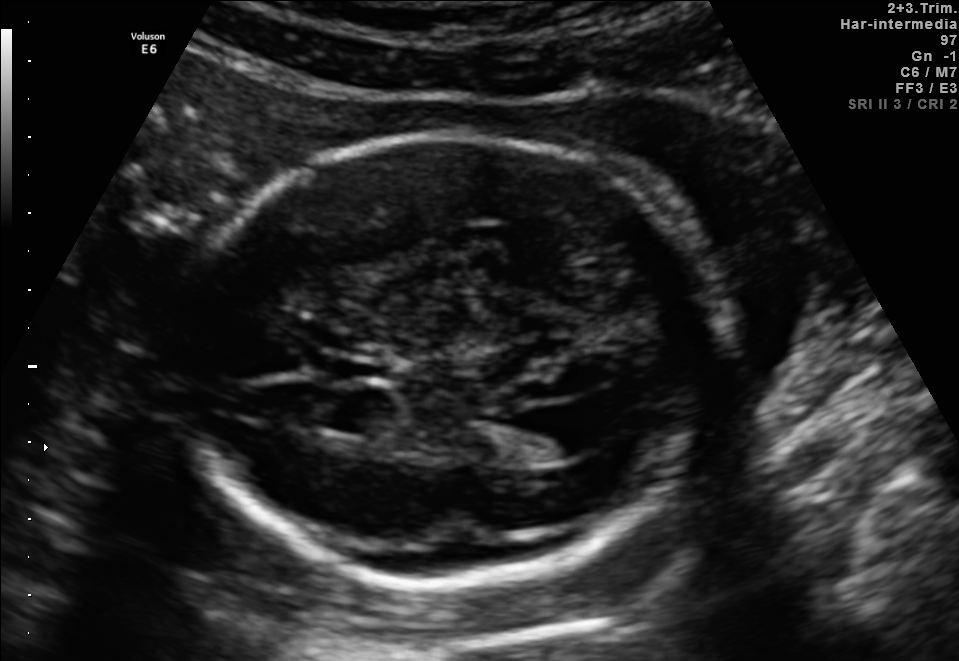
Fetal brain, trans-ventricular plane. Locate the fetal head and, if visible, the cavum septum pellucidum (CSP) and lateral ventricle (LV). Give bounding boxes as [x1,y1,x2,y2].

Head: [162,127,747,598]
CSP: [325,359,389,379]
Lateral ventricle: [524,394,619,464]